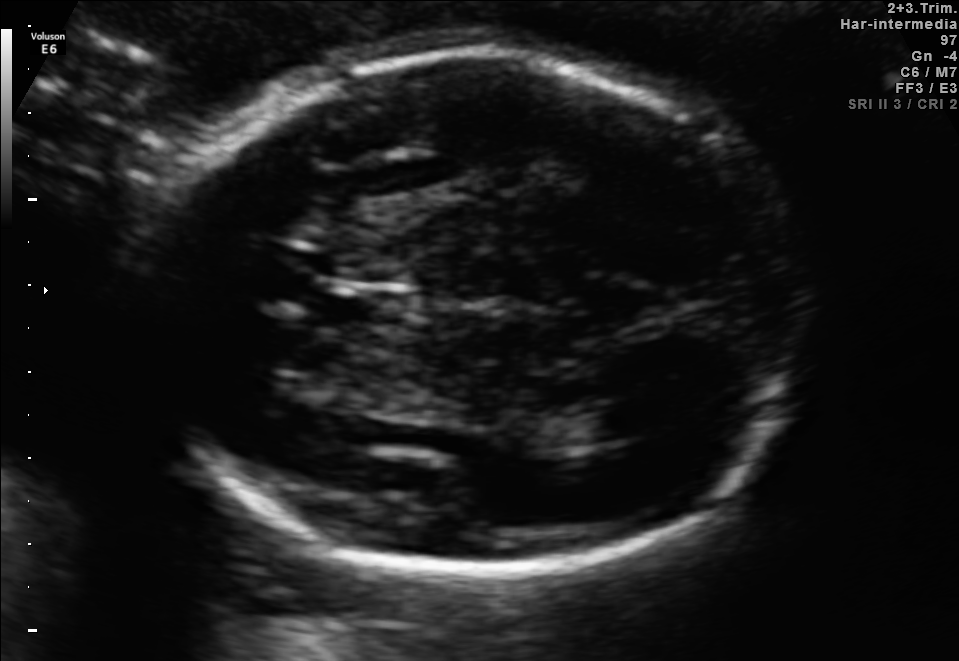
Fetal brain, trans-thalamic plane. Where is the fetal head?

Head bounding box: [150,50,801,583]